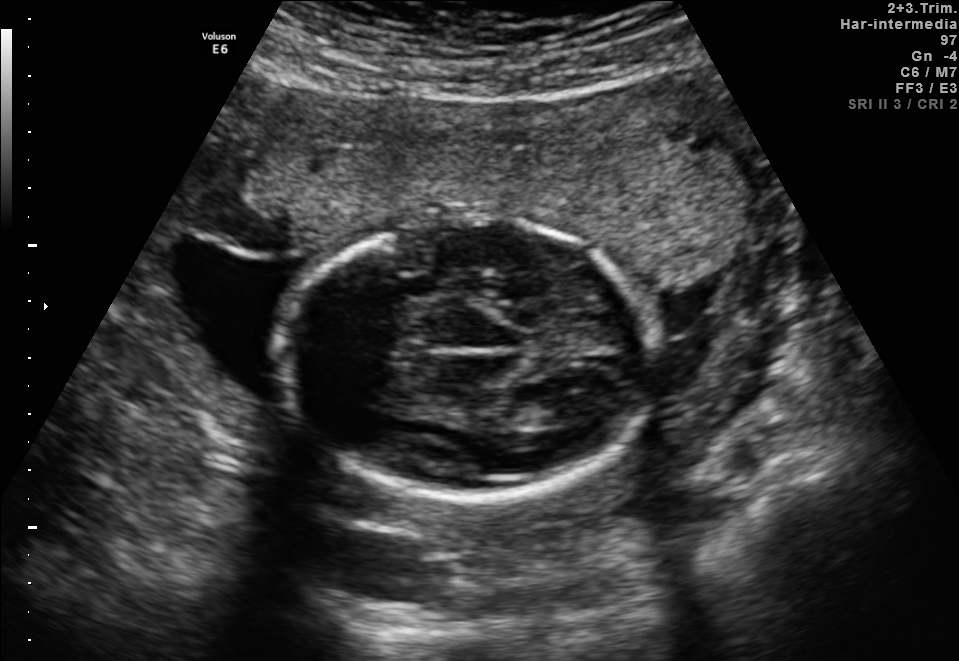
In this fetal brain, trans-thalamic plane, give bounding boxes for the head outline, cavum septum pellucidum (CSP), and lateral ventricle (LV), where visible.

Head: [274,216,657,499]
Lateral ventricle: [533,389,595,430]